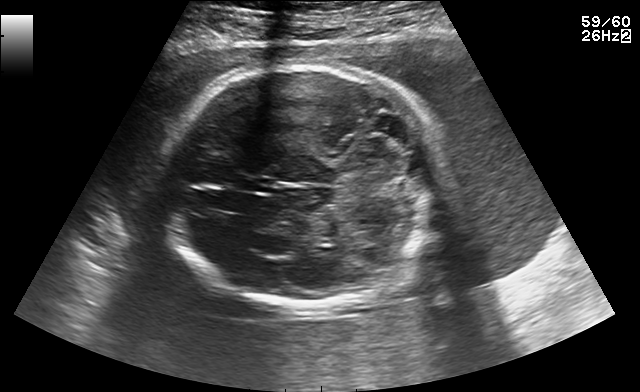
Fetal brain, trans-cerebellum plane. Locate the fetal head and, if visible, the cavum septum pellucidum (CSP) and lateral ventricle (LV). Give bounding boxes as [x1,y1,x2,y2].

Head: [161,65,448,306]
CSP: [237,174,273,195]